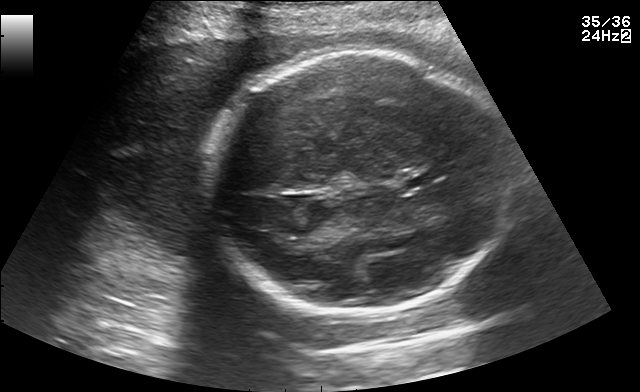
In this fetal brain, trans-thalamic plane, give bounding boxes for the head outline, cavum septum pellucidum (CSP), and lateral ventricle (LV), where visible.

Head: [206,49,509,312]
CSP: [404,167,442,191]